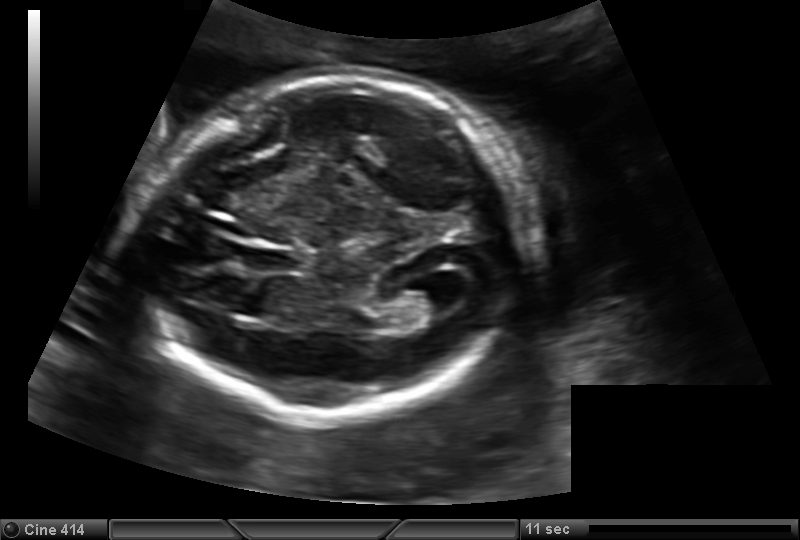
Fetal head ultrasound. Image width: 120.0 mm. Locate the cavum septum pellucidum.

CSP: [243,245,295,273]